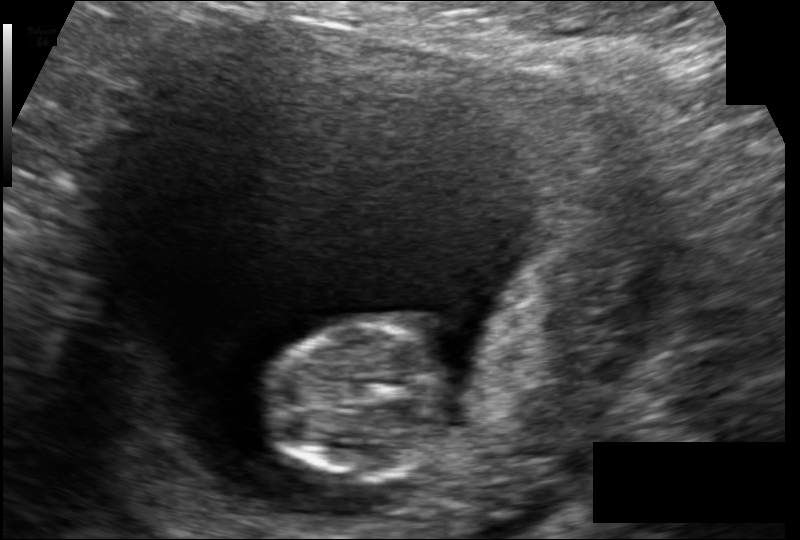
Fetal head ultrasound. Image width: 93.6 mm. Locate the fetal head and, if visible, the cavum septum pellucidum (CSP) and lateral ventricle (LV). Give bounding boxes as [x1,y1,x2,y2].

Head: [263,323,449,482]